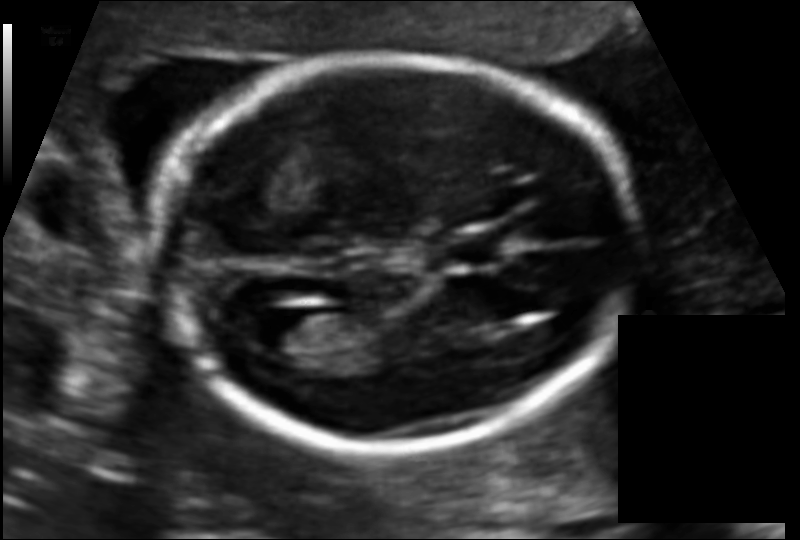
In this fetal head ultrasound, give the bounding box of the lateral ventricle. Image width: 87.1 mm.

[239,305,319,352]